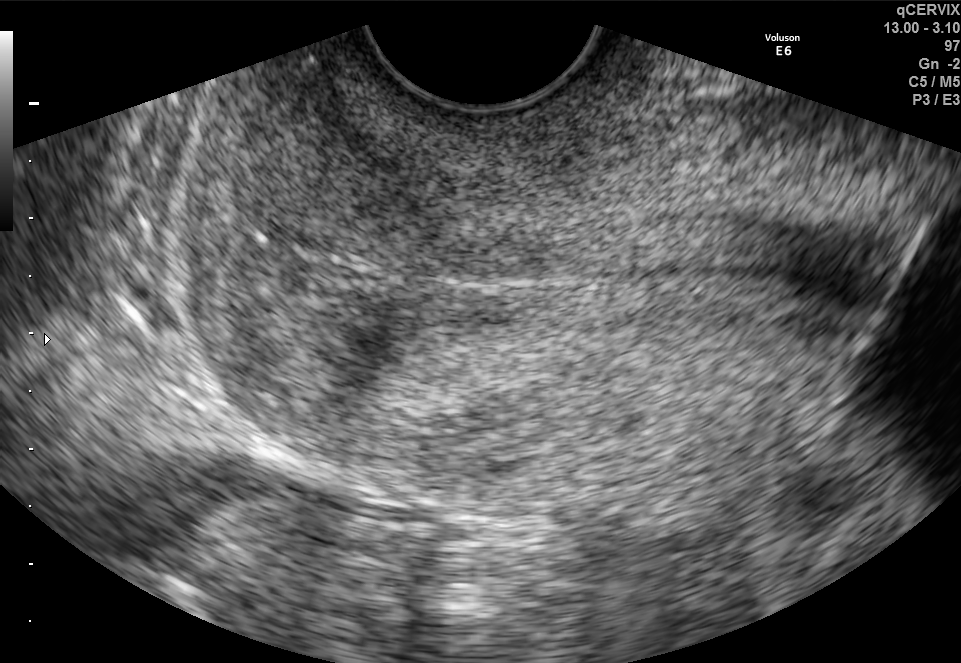
This is a 2D ultrasound frame. Does it show fetal abdomen, fetal brain, fetal femur, fetal thorax, maternal cervix, or other? If it's fetal brain and one of the three standard brain planes (trans-thalamic, trans-cerebellum, trans-ventricular), name which.

Maternal cervix